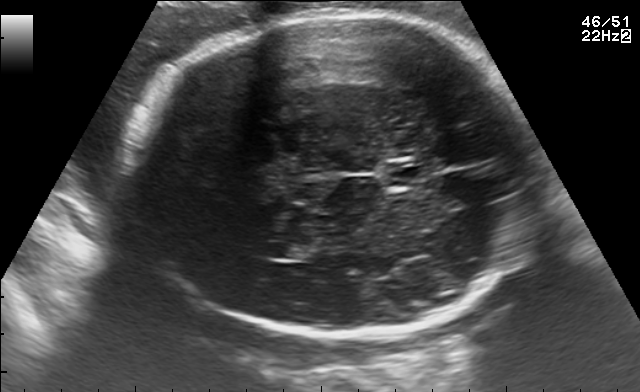
Fetal brain, trans-thalamic plane. Locate the fetal head.

Head: [125,17,539,336]